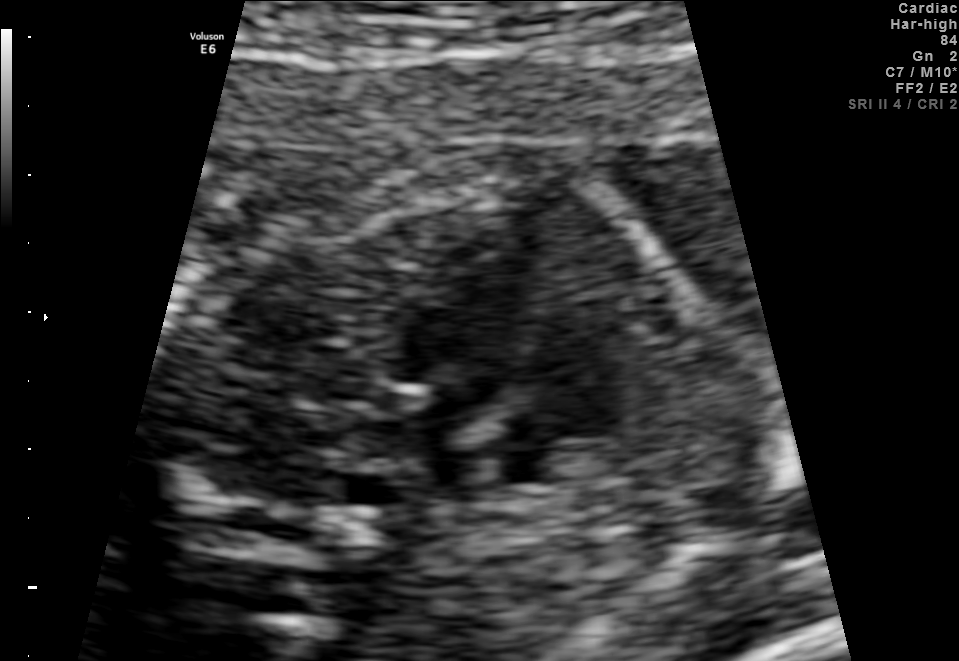
Which standard ultrasound plane is shown: fetal abdomen, fetal brain, fetal femur, fetal thorax, maternal cervix, or other? If it's fetal brain and one of the three standard brain planes (trans-thalamic, trans-cerebellum, trans-ventricular), name which.

Fetal thorax